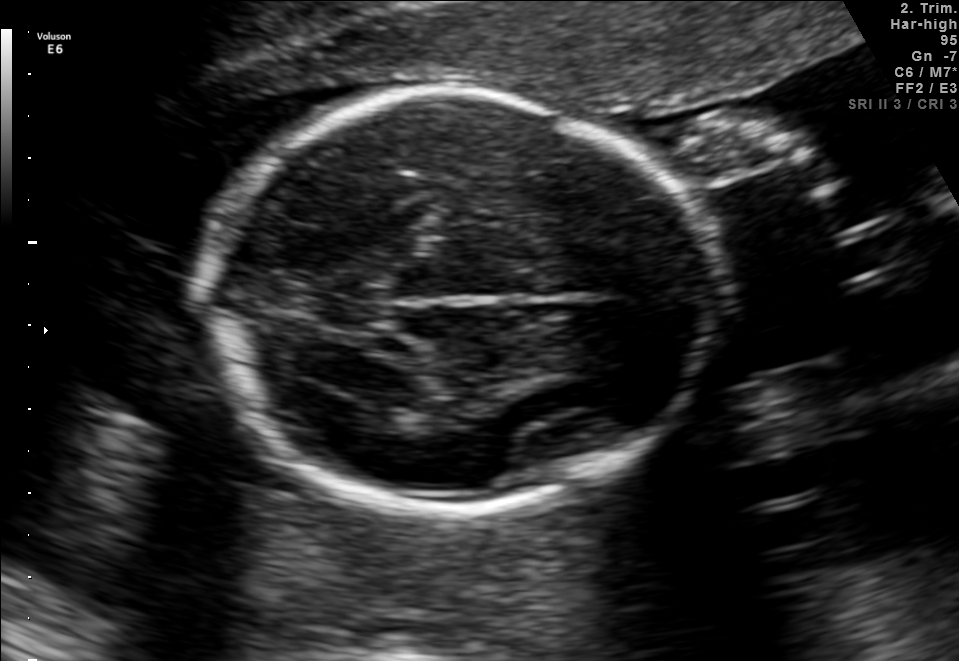
Fetal brain, trans-thalamic plane. Locate the lateral ventricle.

Lateral ventricle: [326,345,443,419]